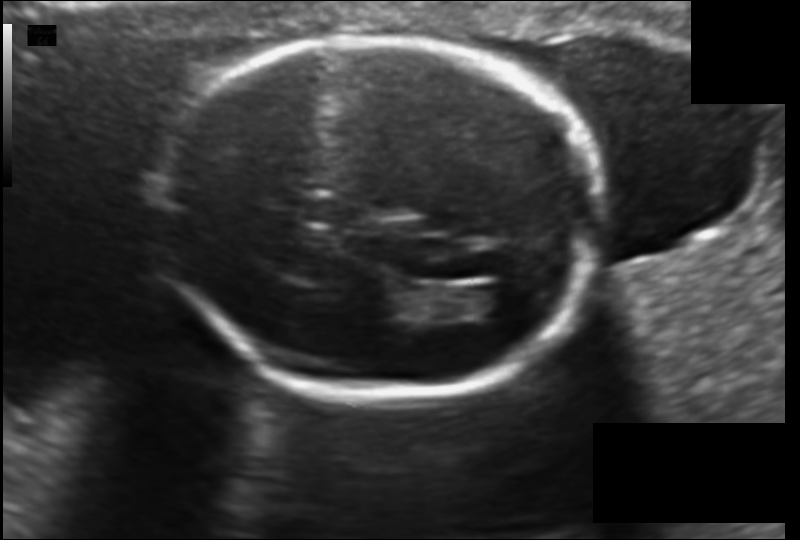
In this fetal head ultrasound, give the bounding box of the lateral ventricle. Image width: 104.2 mm.

[469,284,521,320]